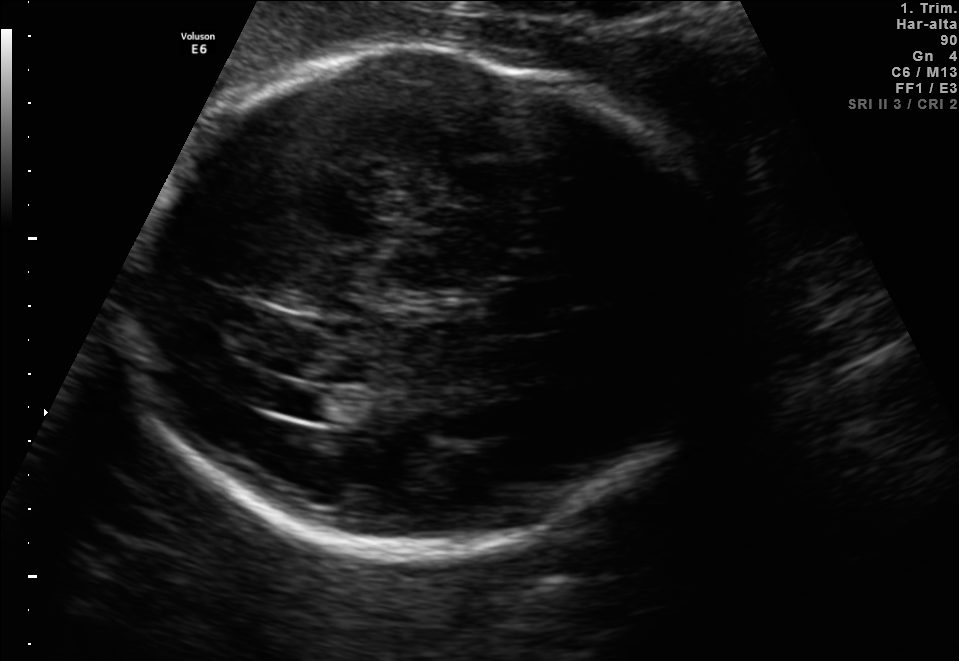
In this fetal brain, trans-ventricular plane, give the bounding box of the lateral ventricle.

[249,372,326,422]